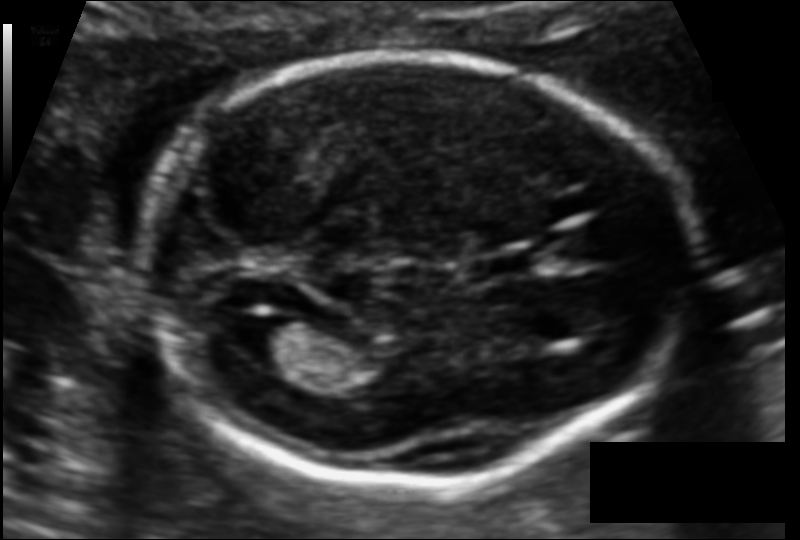
What is the fetal head circumference? Image width is 85.1 mm.

168.9 mm